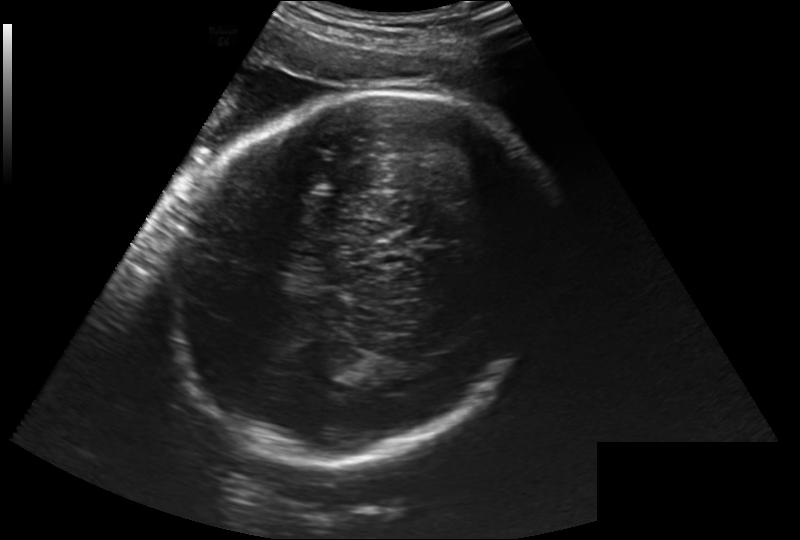
Fetal head ultrasound. Image width: 208.2 mm. Where is the fetal head?

Head bounding box: [174,88,541,463]